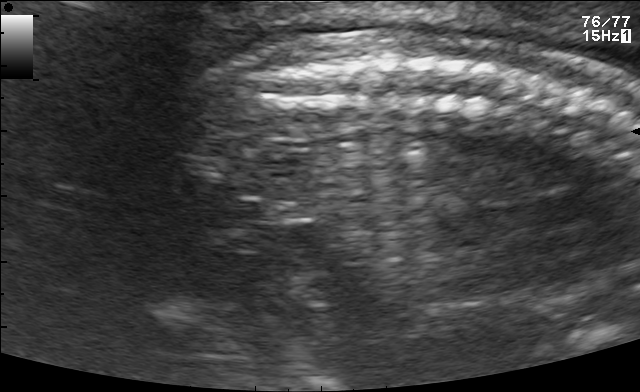
Which standard ultrasound plane is shown: fetal abdomen, fetal brain, fetal femur, fetal thorax, maternal cervix, or other? If it's fetal brain and one of the three standard brain planes (trans-thalamic, trans-cerebellum, trans-ventricular), name which.

Other